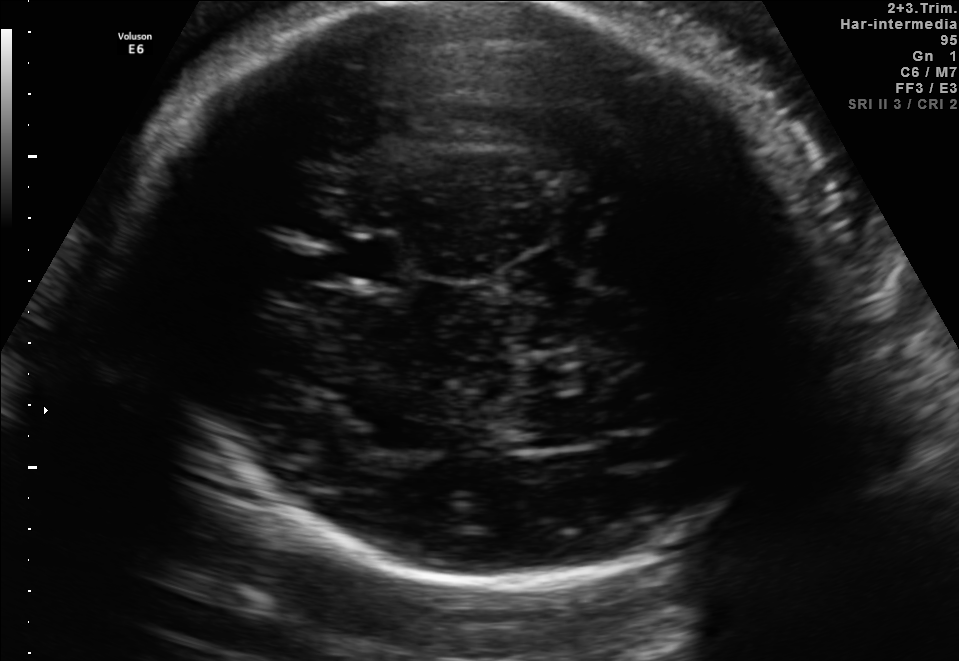
In this fetal brain, trans-thalamic plane, give the bounding box of the lateral ventricle.

[501,395,605,453]